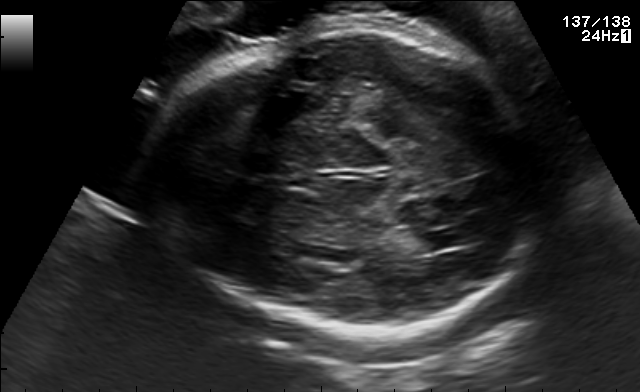
In this fetal brain, trans-thalamic plane, give bounding boxes for the head outline, cavum septum pellucidum (CSP), and lateral ventricle (LV), where visible.

Head: [145,26,555,333]
Lateral ventricle: [410,224,469,256]